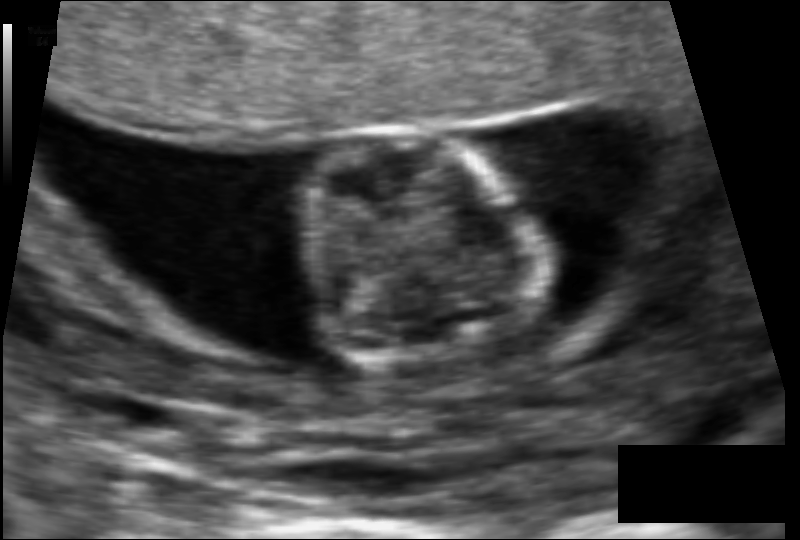
Fetal head ultrasound. Image width: 63.1 mm. Give [x1,y1,x2,y2] bounding boxes for each visible structure among: fetal head, CSP, LV.

Head: [296,128,531,373]